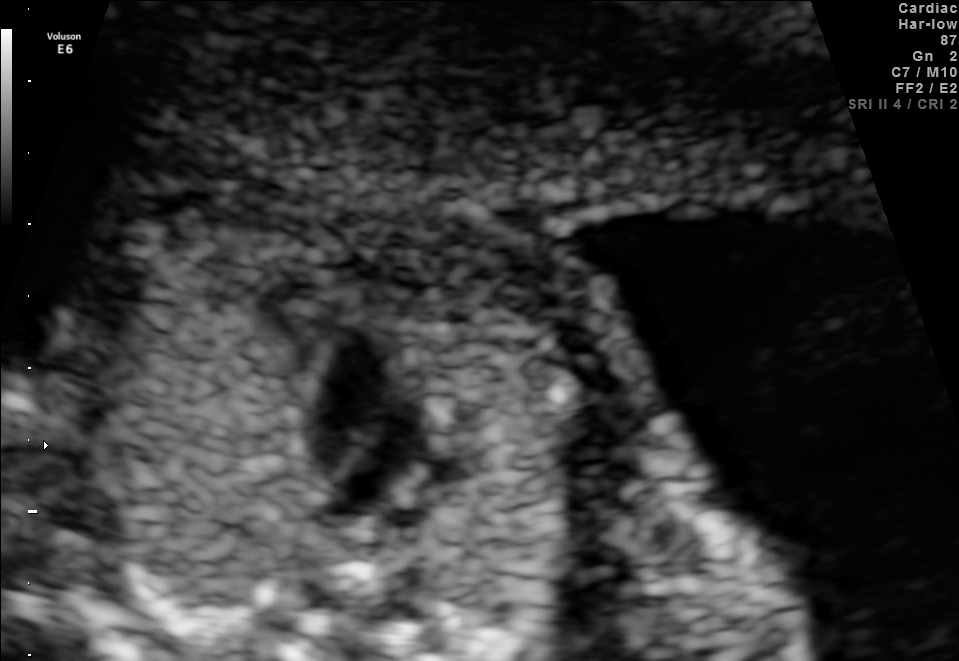
This is a 2D ultrasound frame. Does it show fetal abdomen, fetal brain, fetal femur, fetal thorax, maternal cervix, or other? If it's fetal brain and one of the three standard brain planes (trans-thalamic, trans-cerebellum, trans-ventricular), name which.

Other